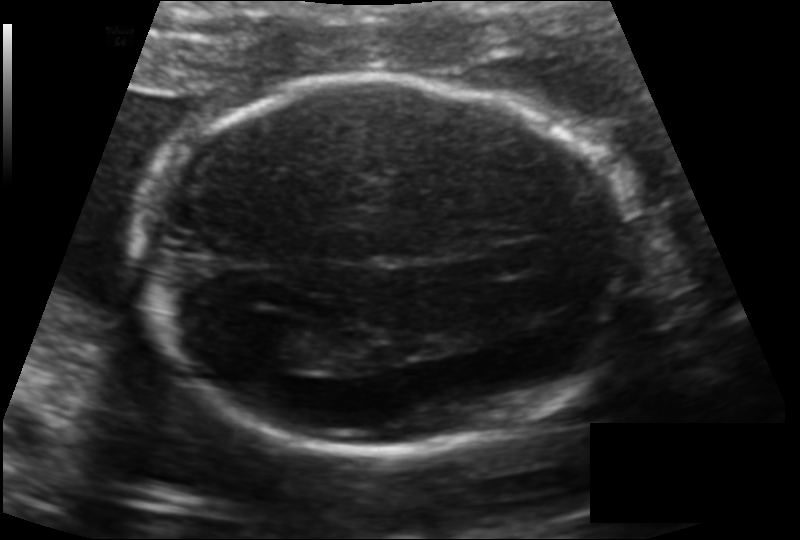
In this fetal head ultrasound, give the bounding box of the cavum septum pellucidum. Image width: 107.0 mm.

[479,237,550,280]